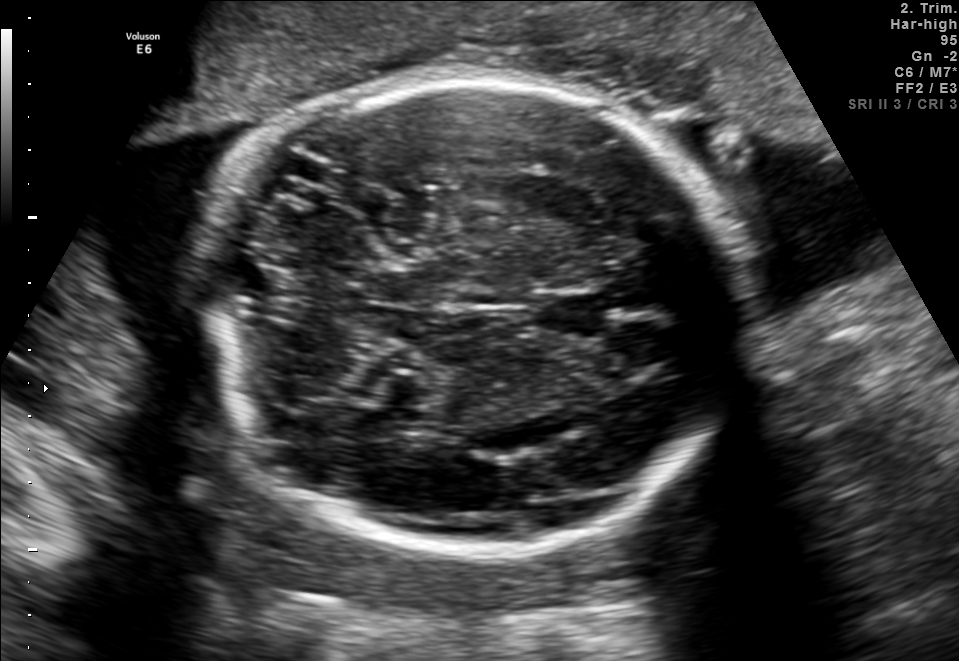
In this fetal brain, trans-cerebellum plane, give the bounding box of the fetal head.

[204,76,733,557]